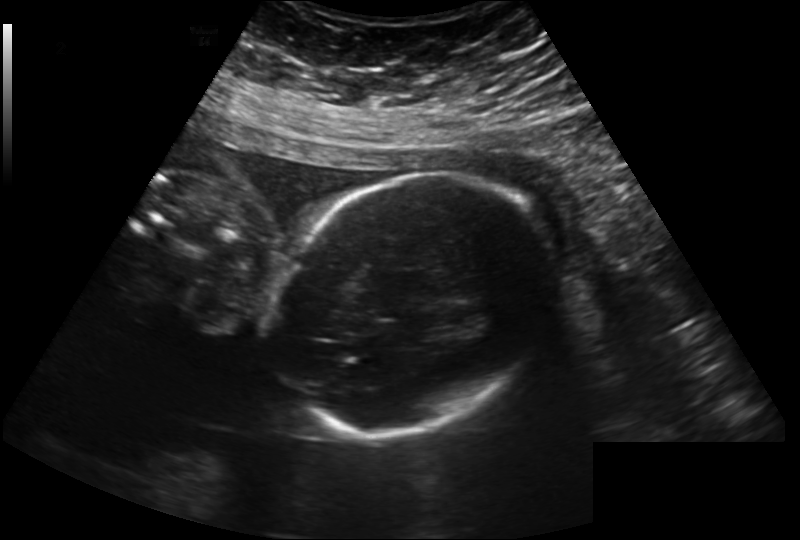
Fetal head ultrasound. Image width: 177.4 mm. Locate the fetal head and, if visible, the cavum septum pellucidum (CSP) and lateral ventricle (LV). Give bounding boxes as [x1,y1,x2,y2].

Head: [271,171,546,436]